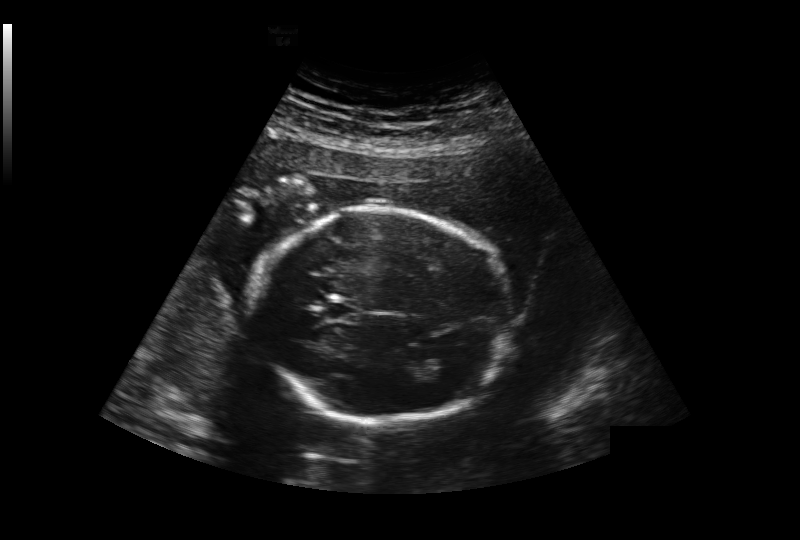
Fetal head ultrasound. Image width: 191.2 mm. Locate the fetal head and, if visible, the cavum septum pellucidum (CSP) and lateral ventricle (LV). Give bounding boxes as [x1,y1,x2,y2].

Head: [252,208,511,421]
CSP: [327,302,358,321]